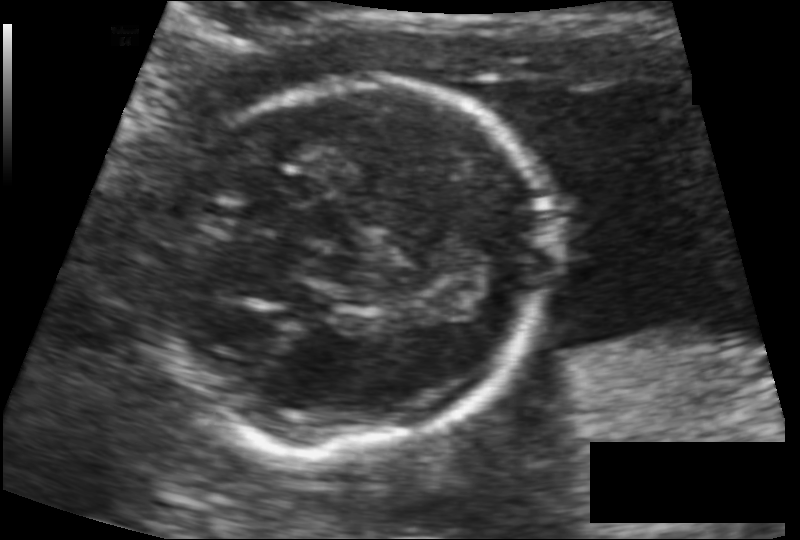
In this fetal head ultrasound, give bounding boxes for the head outline, cavum septum pellucidum (CSP), and lateral ventricle (LV), where visible. Image width: 79.7 mm.

Head: [162,80,553,449]